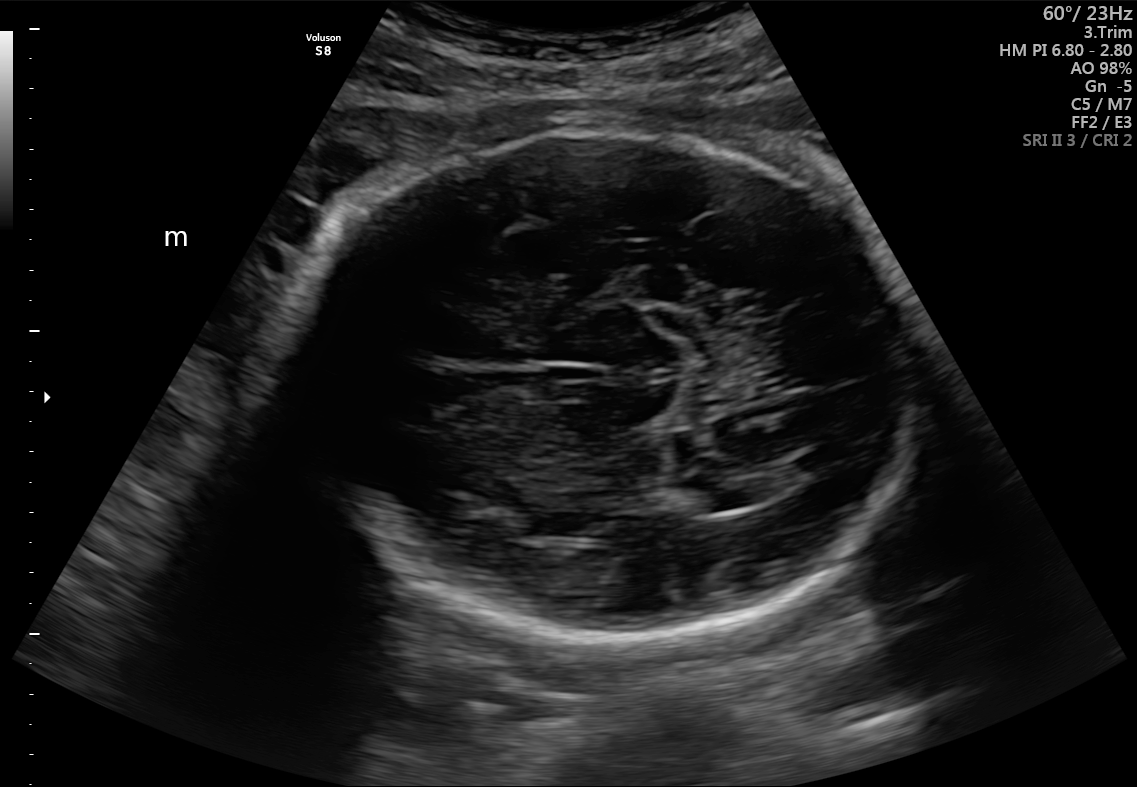
Fetal brain, trans-thalamic plane. Give [x1,y1,x2,y2] bounding boxes for each visible structure among: fetal head, CSP, LV.

Head: [286,135,920,645]
Lateral ventricle: [684,465,767,519]